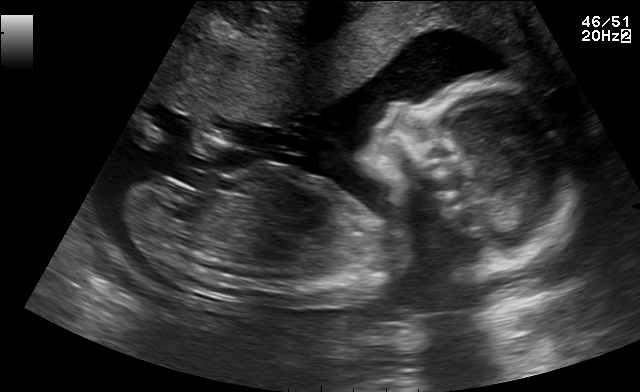
Identify the standard plane in this ultrasound image: fetal abdomen, fetal brain, fetal femur, fetal thorax, maternal cervix, or other. If it's fetal brain and one of the three standard brain planes (trans-thalamic, trans-cerebellum, trans-ventricular), name which.

Other